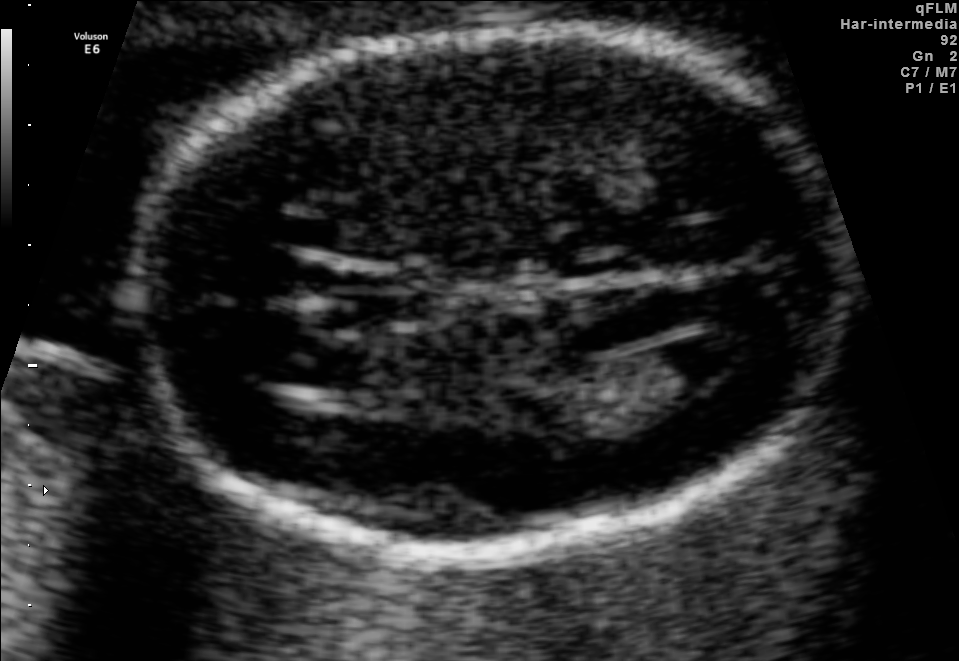
In this fetal brain, trans-ventricular plane, give bounding boxes for the head outline, cavum septum pellucidum (CSP), and lateral ventricle (LV), where visible.

Head: [131,22,840,559]
CSP: [314,272,442,324]
Lateral ventricle: [643,323,755,406]